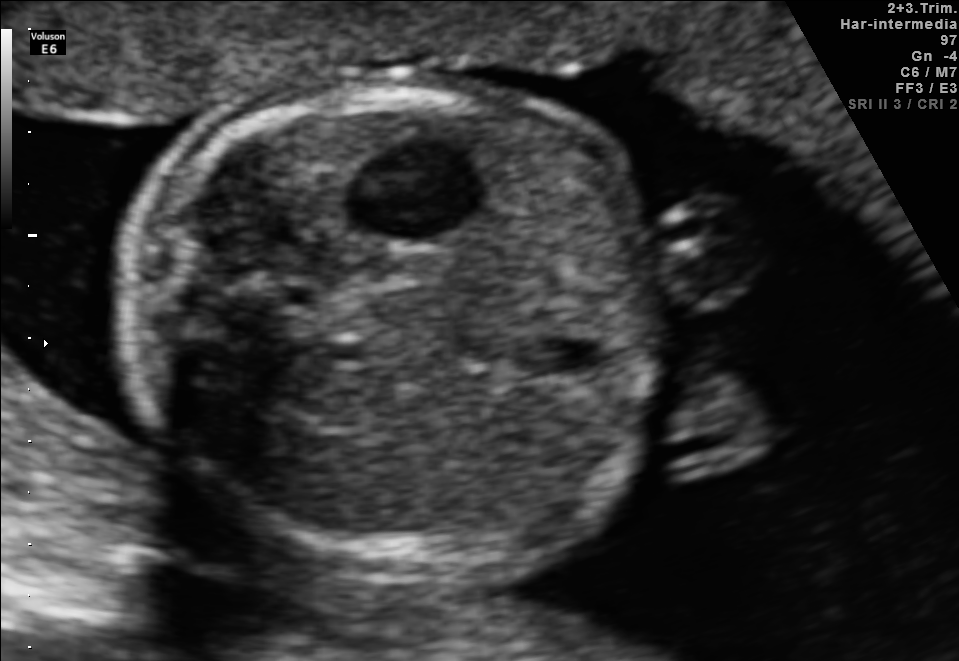
Classify this ultrasound image as one of these — fetal abdomen, fetal brain, fetal femur, fetal thorax, maternal cervix, or other. If it's fetal brain and one of the three standard brain planes (trans-thalamic, trans-cerebellum, trans-ventricular), name which.

Fetal abdomen